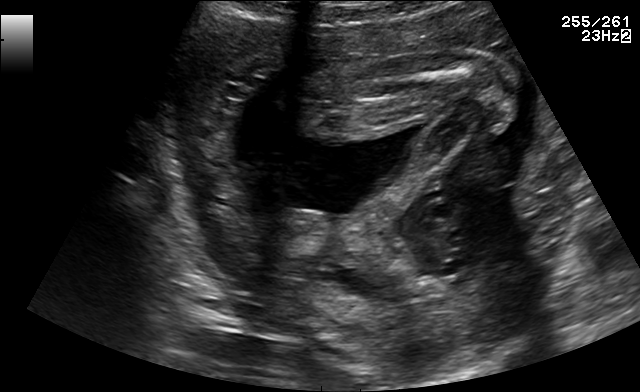
Classify this ultrasound image as one of these — fetal abdomen, fetal brain, fetal femur, fetal thorax, maternal cervix, or other. If it's fetal brain and one of the three standard brain planes (trans-thalamic, trans-cerebellum, trans-ventricular), name which.

Other